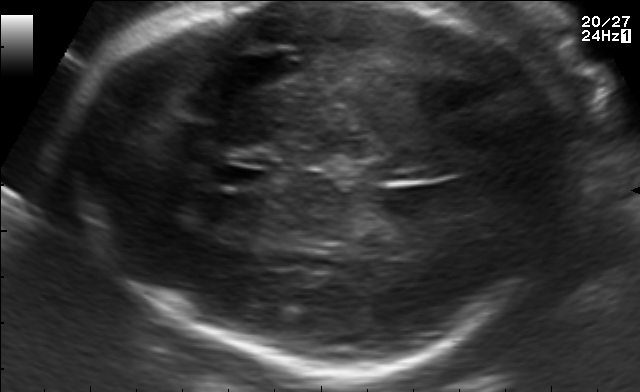
Fetal brain, trans-thalamic plane. Where is the fetal head?

Head bounding box: [46,4,561,362]